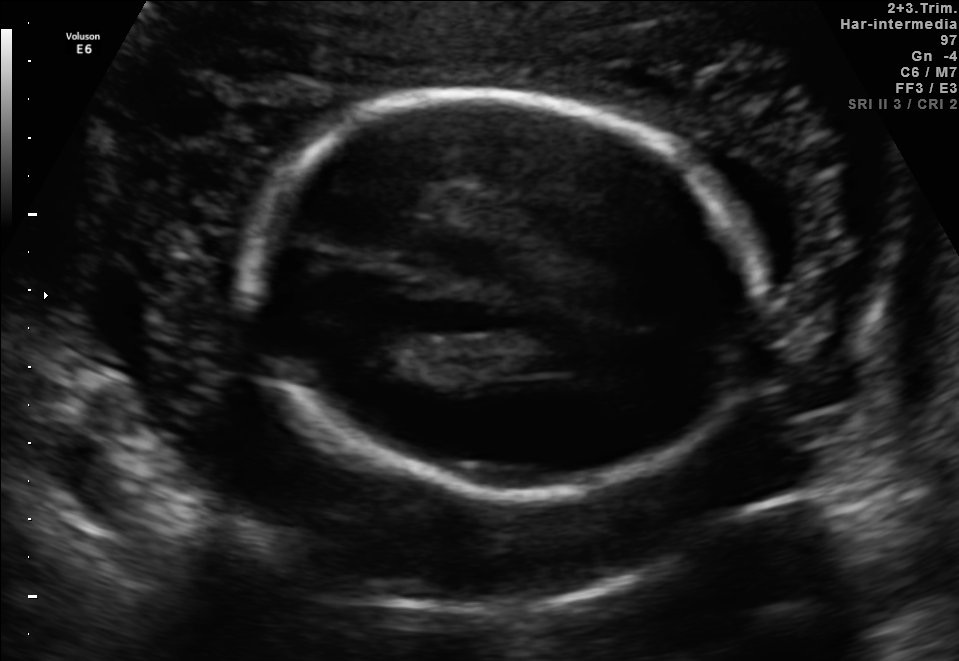
In this fetal brain, trans-thalamic plane, give the bounding box of the fetal head.

[250,98,765,499]